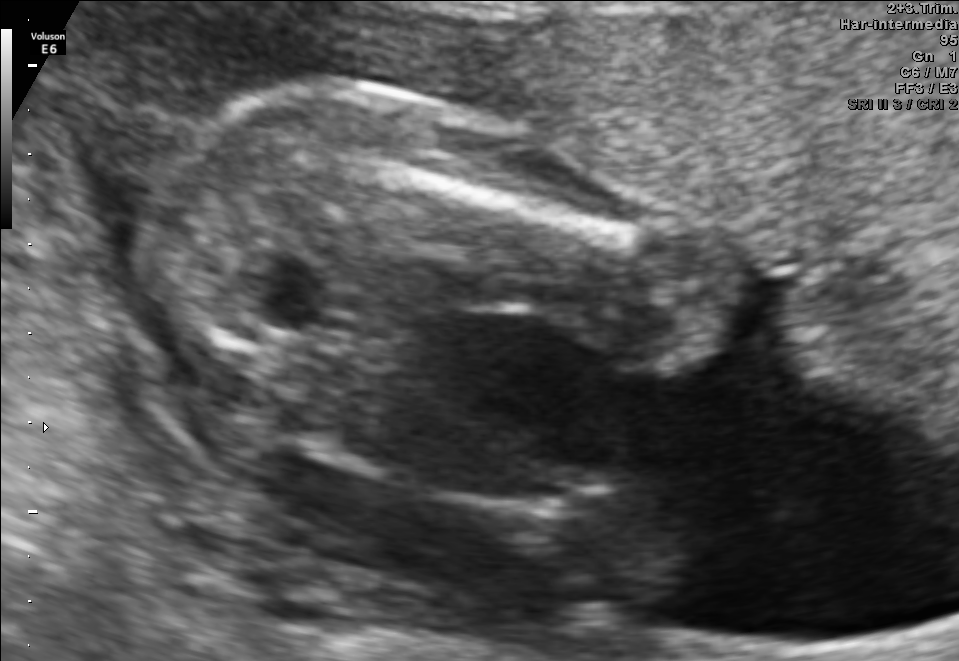
Identify the standard plane in this ultrasound image: fetal abdomen, fetal brain, fetal femur, fetal thorax, maternal cervix, or other. If it's fetal brain and one of the three standard brain planes (trans-thalamic, trans-cerebellum, trans-ventricular), name which.

Fetal femur